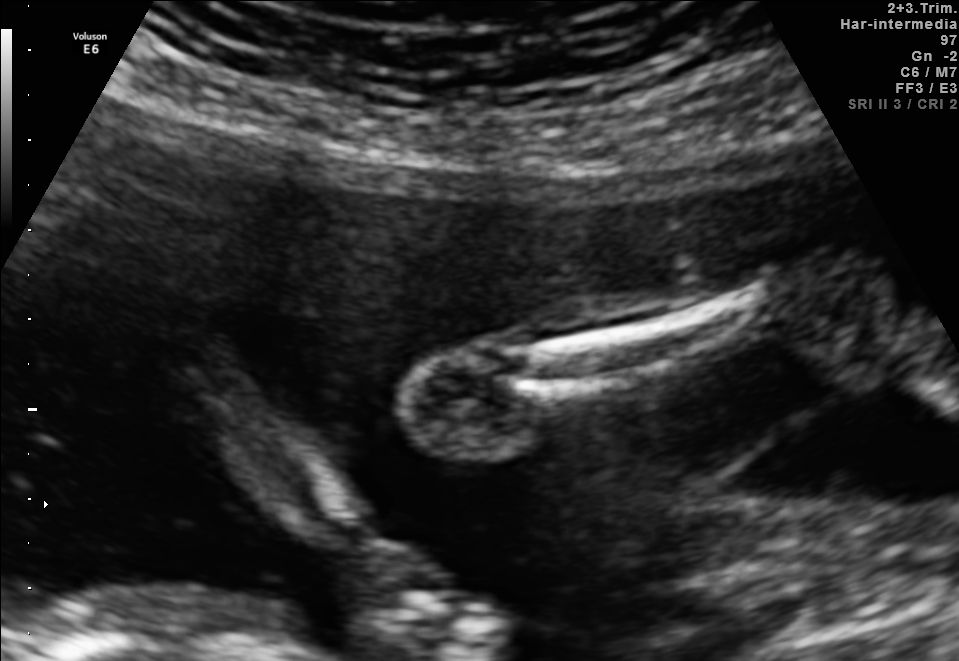
Which standard ultrasound plane is shown: fetal abdomen, fetal brain, fetal femur, fetal thorax, maternal cervix, or other? If it's fetal brain and one of the three standard brain planes (trans-thalamic, trans-cerebellum, trans-ventricular), name which.

Other